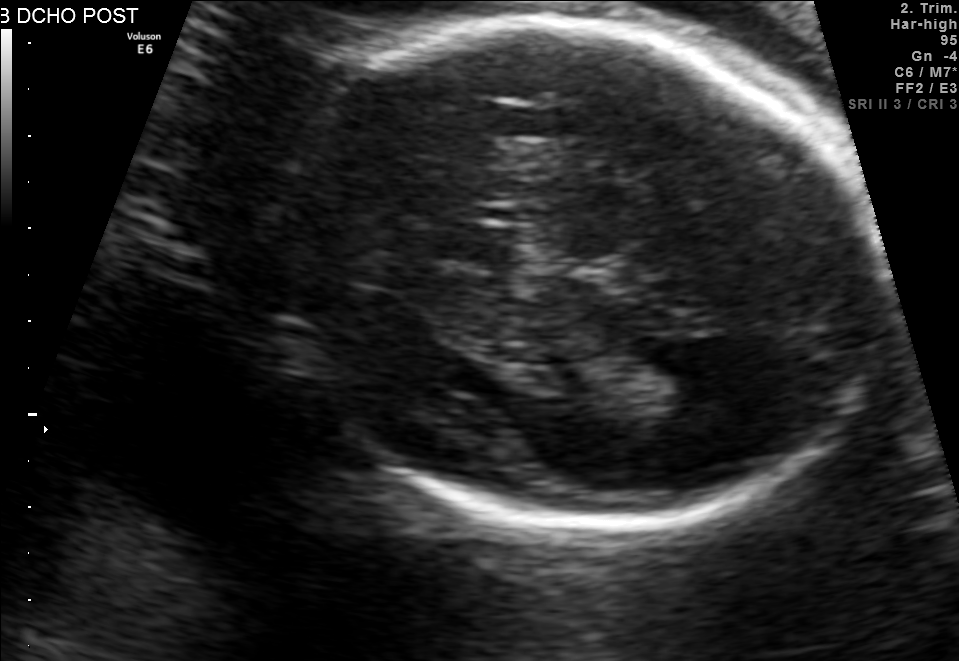
Fetal brain, trans-thalamic plane. Where is the fetal head?

Head bounding box: [265,22,878,529]